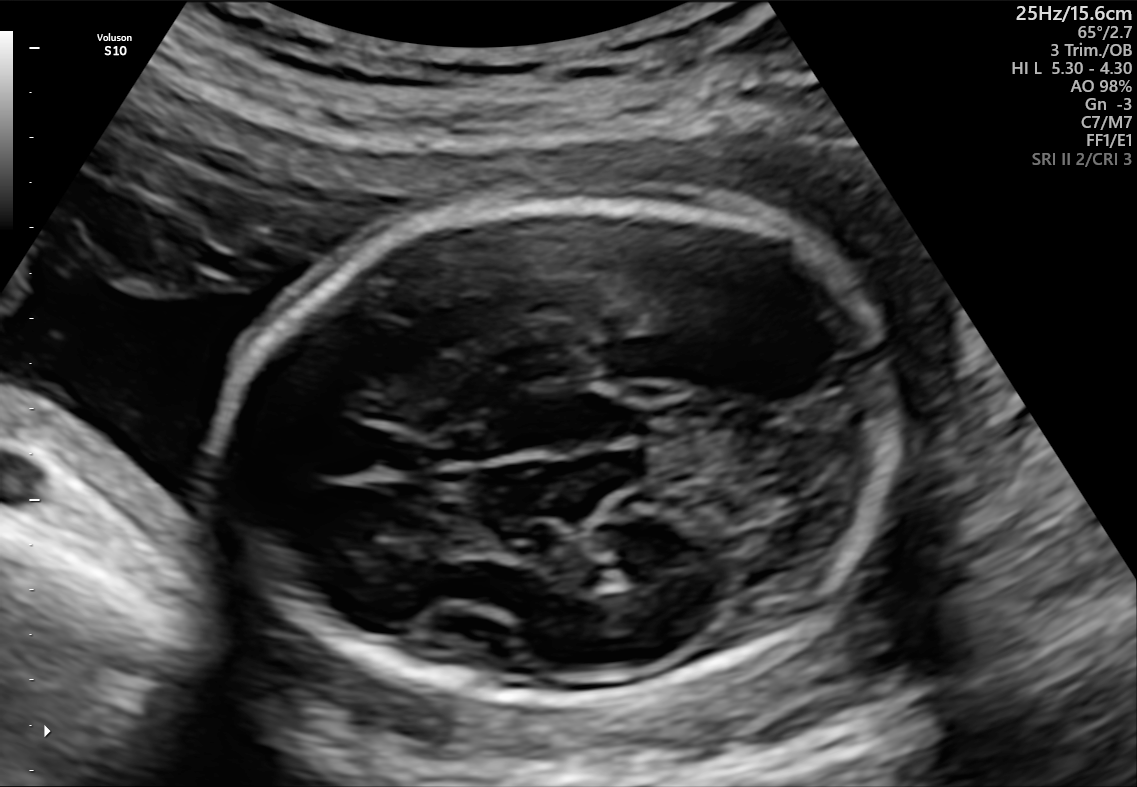
Fetal brain, trans-thalamic plane. Where is the fetal head?

Head bounding box: [225,195,898,708]